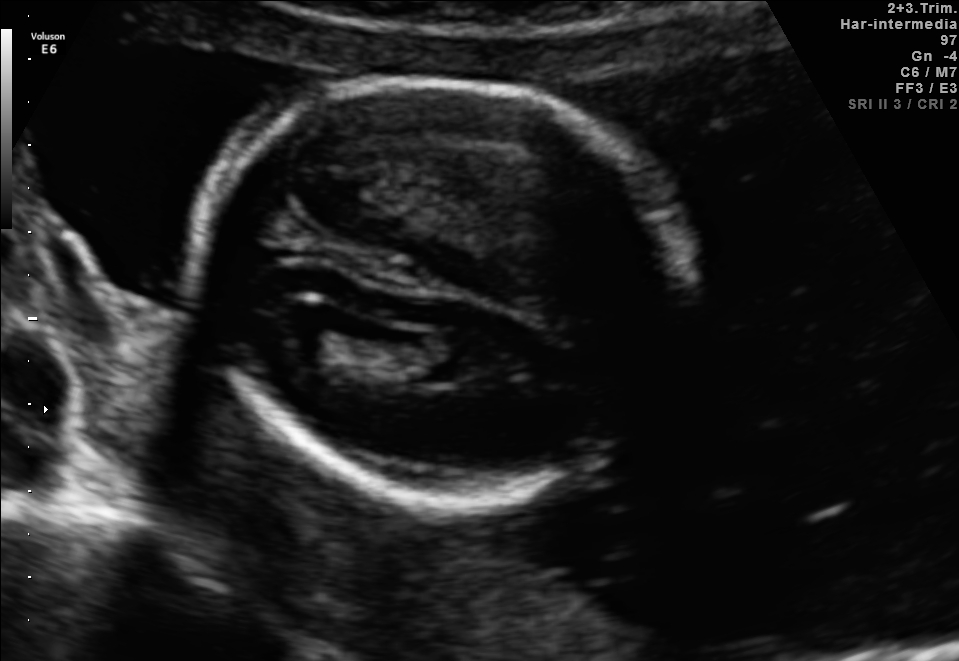
Fetal brain, trans-ventricular plane. Give [x1,y1,x2,y2] bounding boxes for each visible structure among: fetal head, CSP, LV.

Head: [181,69,716,512]